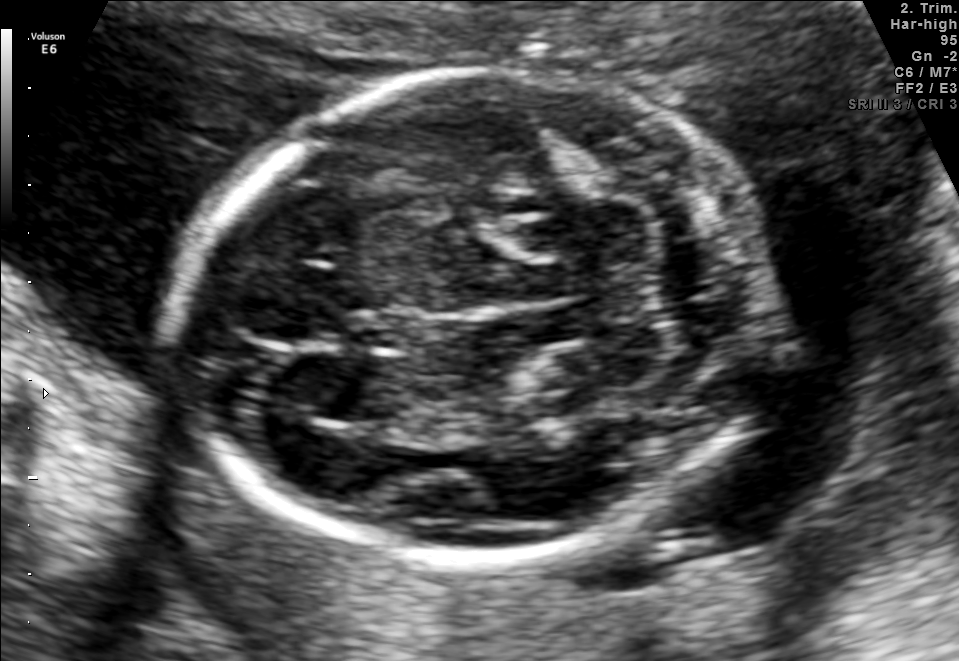
Fetal brain, trans-cerebellum plane. Locate the fetal head.

Head: [178,70,761,571]